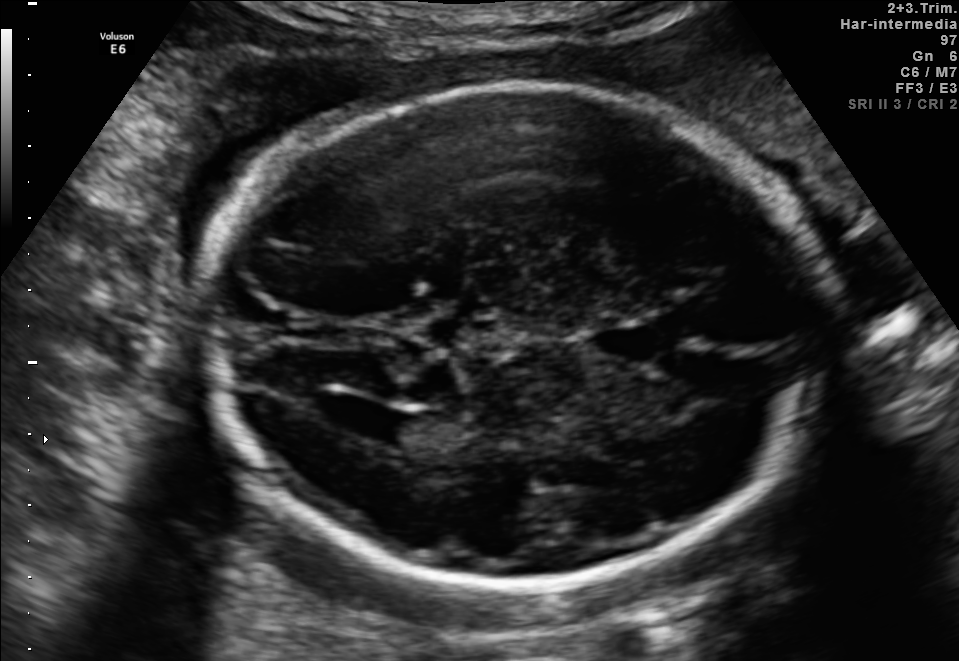
Fetal brain, trans-ventricular plane. Where is the fetal head?

Head bounding box: [196,79,845,592]